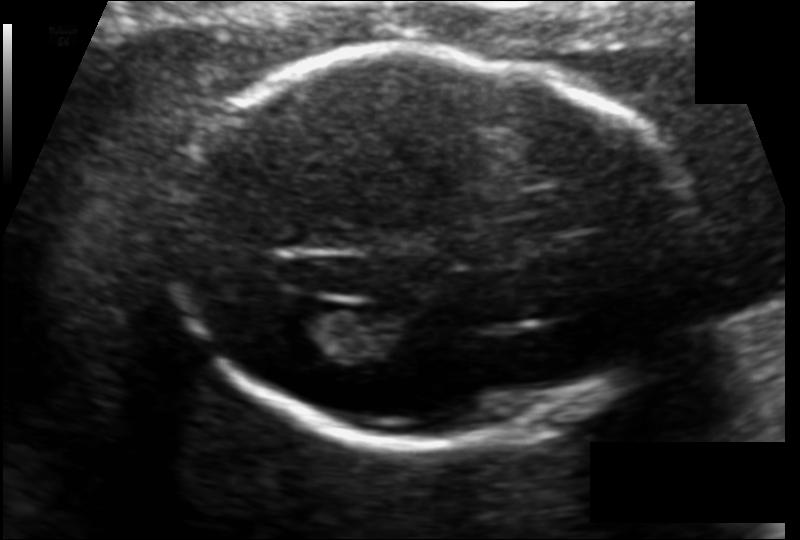
Fetal head ultrasound. Image width: 96.2 mm. Locate the fetal head and, if visible, the cavum septum pellucidum (CSP) and lateral ventricle (LV). Give bounding boxes as [x1,y1,x2,y2].

Head: [175,49,688,450]
Lateral ventricle: [267,309,350,366]